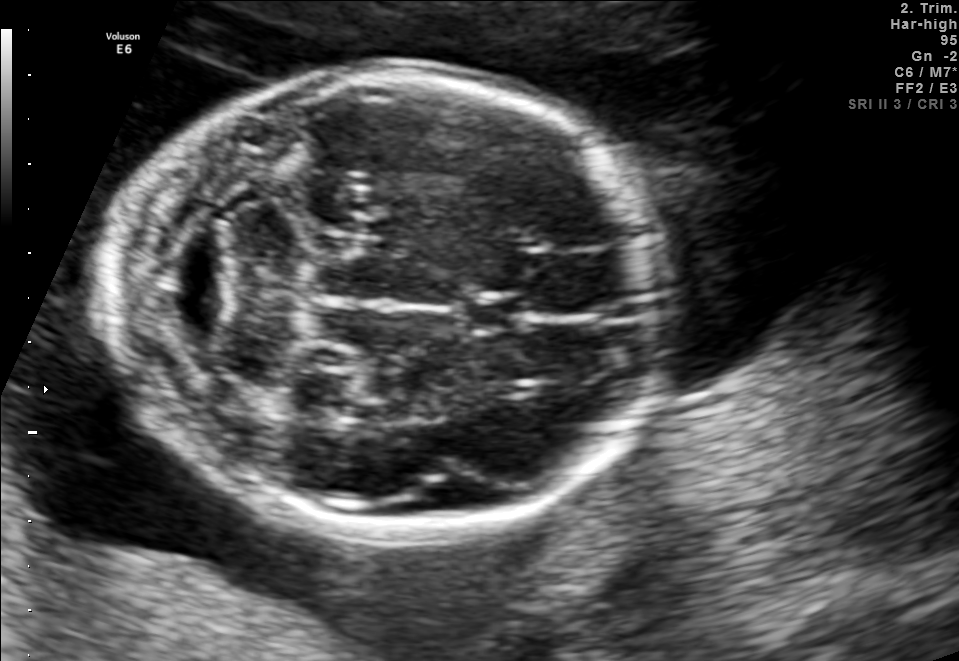
Fetal brain, trans-cerebellum plane. Give [x1,y1,x2,y2] bounding boxes for each visible structure among: fetal head, CSP, LV.

Head: [106,71,661,530]
CSP: [465,295,528,330]